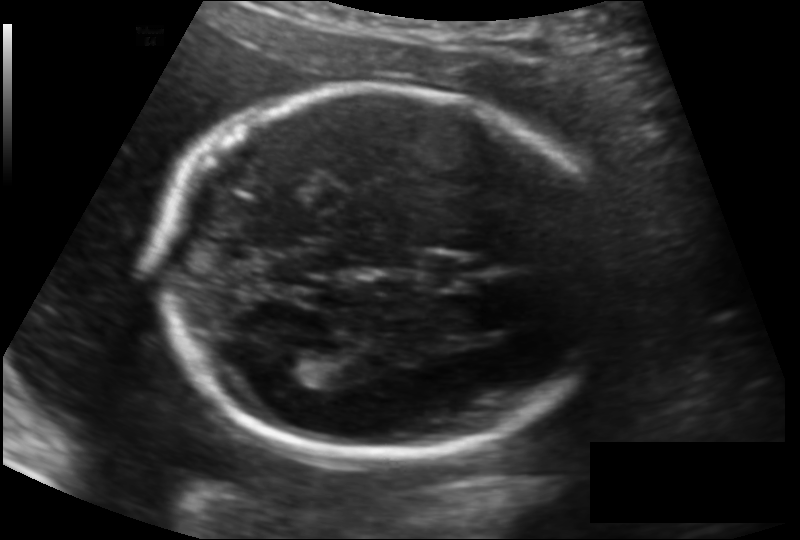
In this fetal head ultrasound, give the bounding box of the fetal head. Image width: 107.5 mm.

[158,87,610,458]